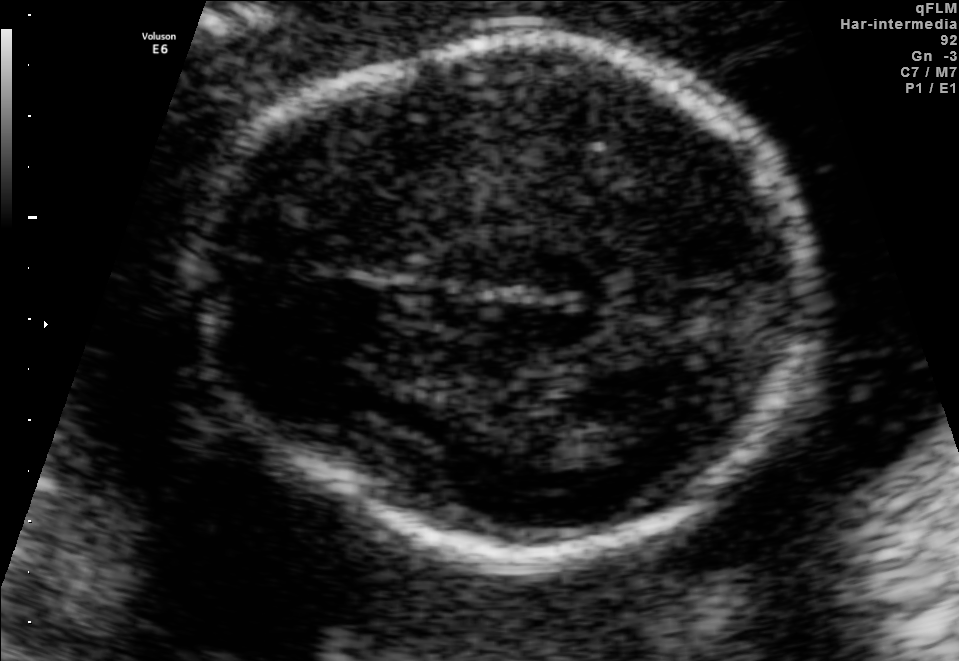
Fetal brain, trans-thalamic plane. Give [x1,y1,x2,y2] bounding boxes for each visible structure among: fetal head, CSP, LV.

Head: [201,39,810,554]
Lateral ventricle: [513,406,639,473]